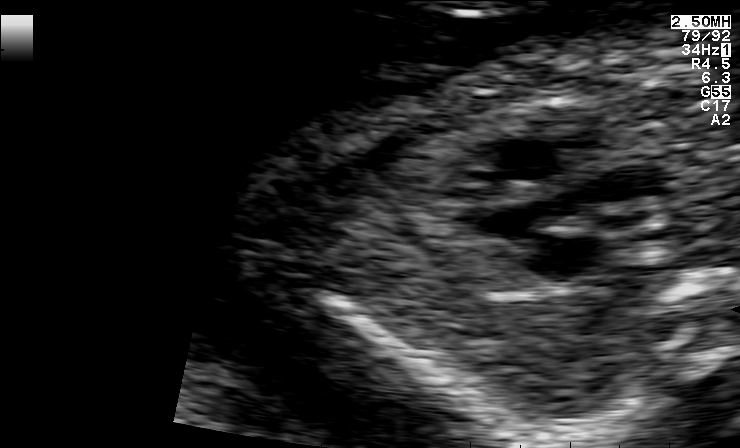
Which standard ultrasound plane is shown: fetal abdomen, fetal brain, fetal femur, fetal thorax, maternal cervix, or other? If it's fetal brain and one of the three standard brain planes (trans-thalamic, trans-cerebellum, trans-ventricular), name which.

Other